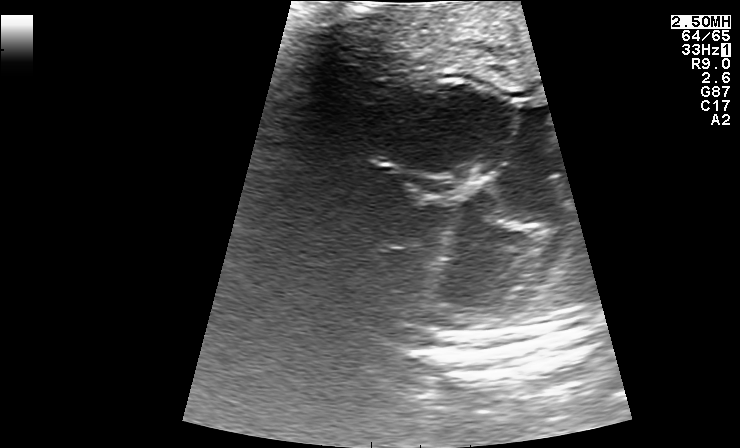
This is a 2D ultrasound frame. Does it show fetal abdomen, fetal brain, fetal femur, fetal thorax, maternal cervix, or other? If it's fetal brain and one of the three standard brain planes (trans-thalamic, trans-cerebellum, trans-ventricular), name which.

Fetal thorax